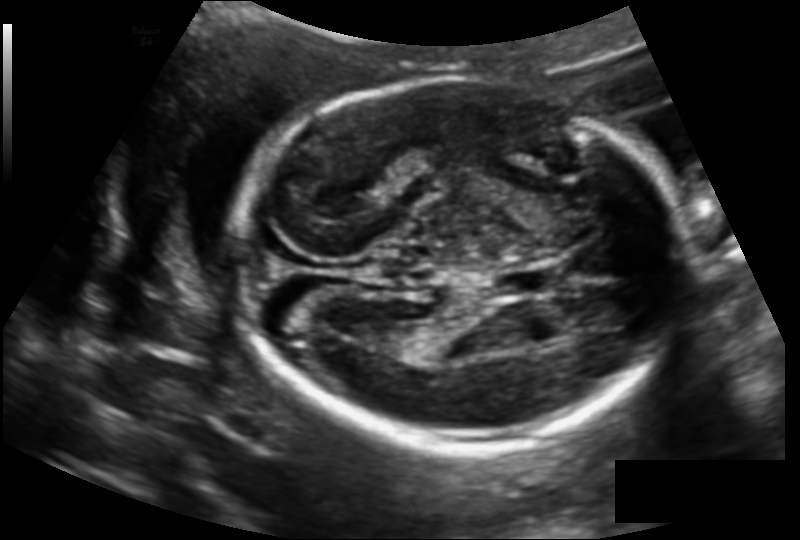
Measure the fetal head circumference shown in this ultrasound image. Image width: 116.1 mm.

Head circumference: 189.8 mm.